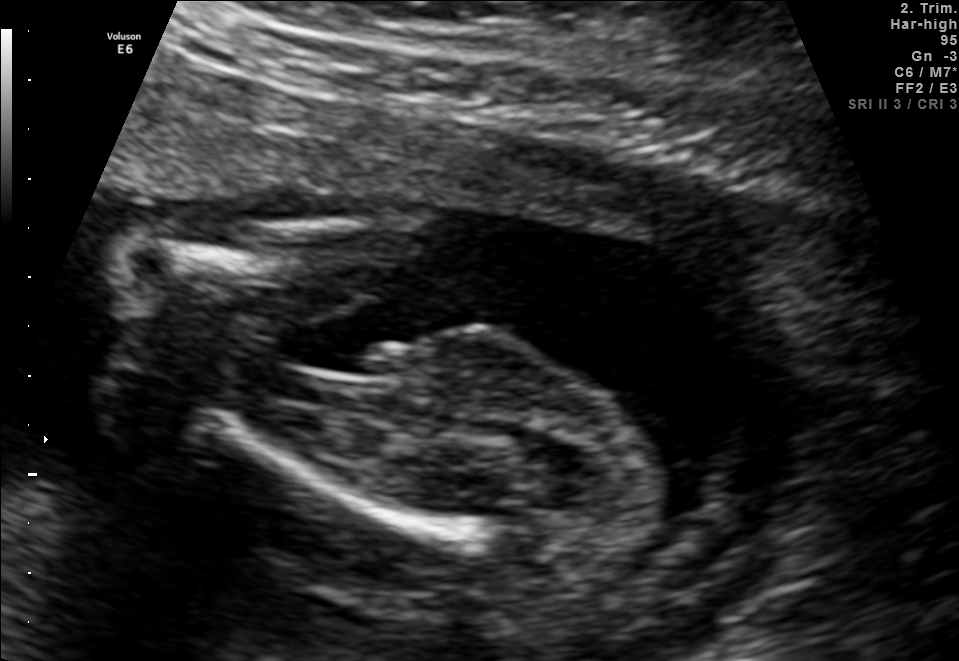
Which standard ultrasound plane is shown: fetal abdomen, fetal brain, fetal femur, fetal thorax, maternal cervix, or other? If it's fetal brain and one of the three standard brain planes (trans-thalamic, trans-cerebellum, trans-ventricular), name which.

Fetal femur